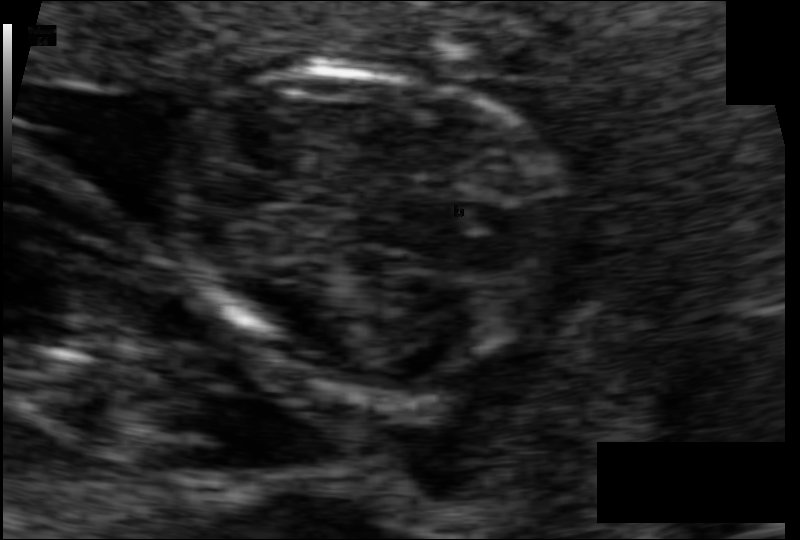
From this fetal ultrasound, estimate the head circumference (image width 48.5 mm).

Head circumference: 71.9 mm.